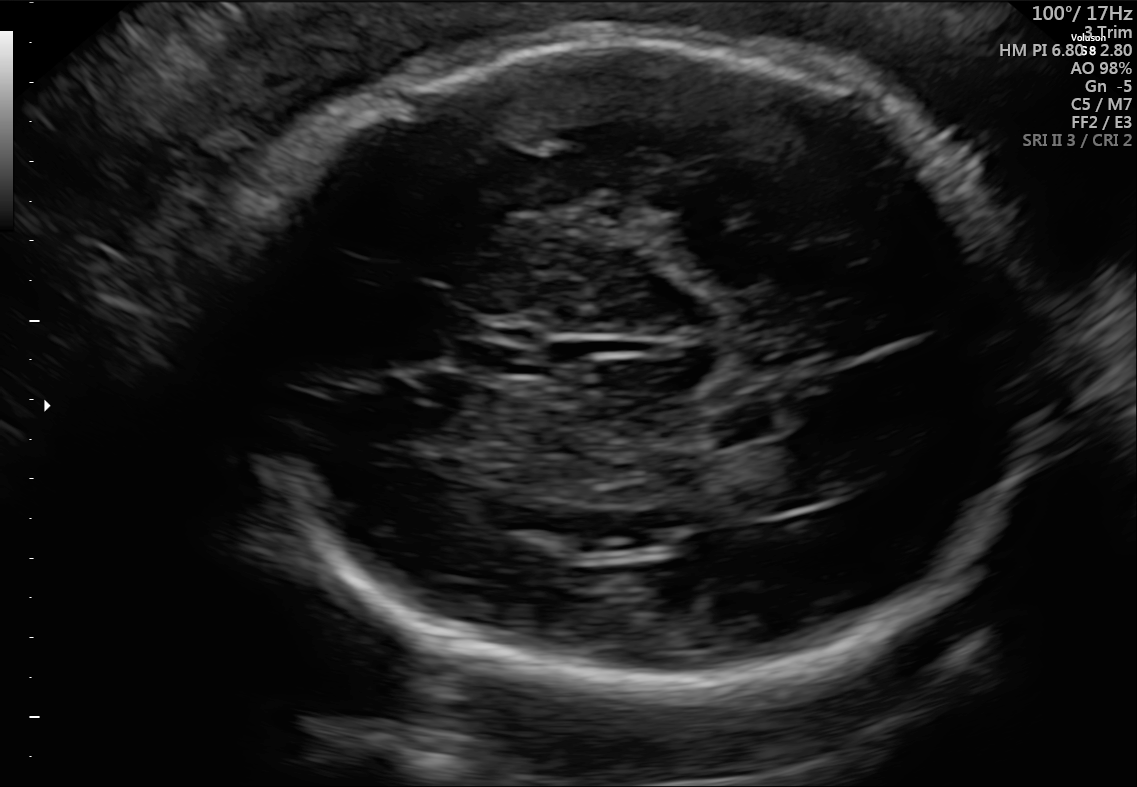
Fetal brain, trans-thalamic plane. Locate the fetal head and, if visible, the cavum septum pellucidum (CSP) and lateral ventricle (LV). Give bounding boxes as [x1,y1,x2,y2].

Head: [210,29,1048,699]
CSP: [467,325,546,376]
Lateral ventricle: [740,424,868,518]